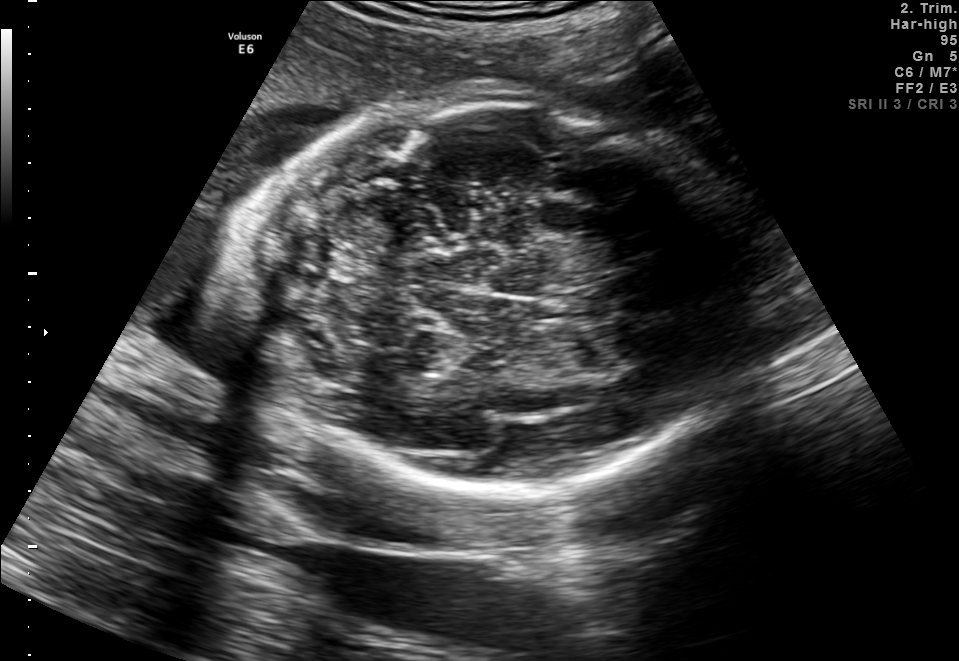
Fetal brain, trans-thalamic plane. Locate the fetal head.

Head: [225,93,758,494]